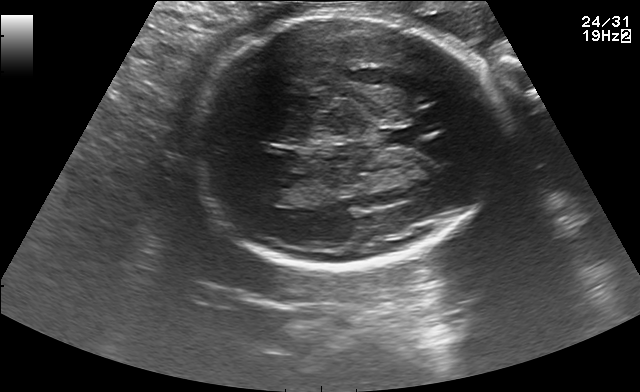
Fetal brain, trans-thalamic plane. Where is the cavum septum pellucidum?

CSP bounding box: [380,124,417,148]